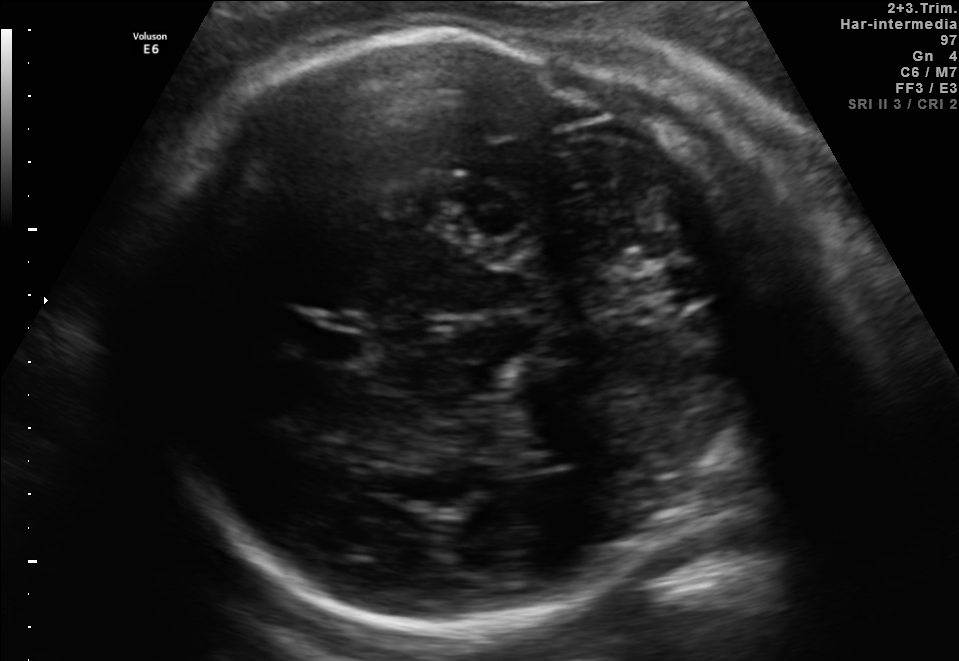
Fetal brain, trans-thalamic plane. Where is the fetal head?

Head bounding box: [130,32,765,641]